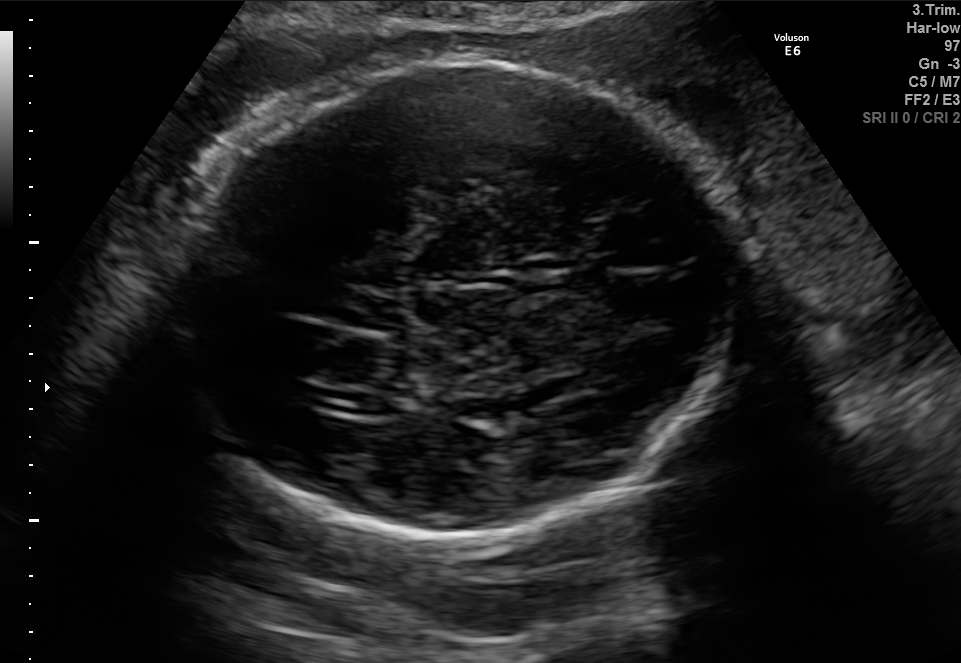
In this fetal brain, trans-ventricular plane, give the bounding box of the lateral ventricle.

[347,392,392,419]